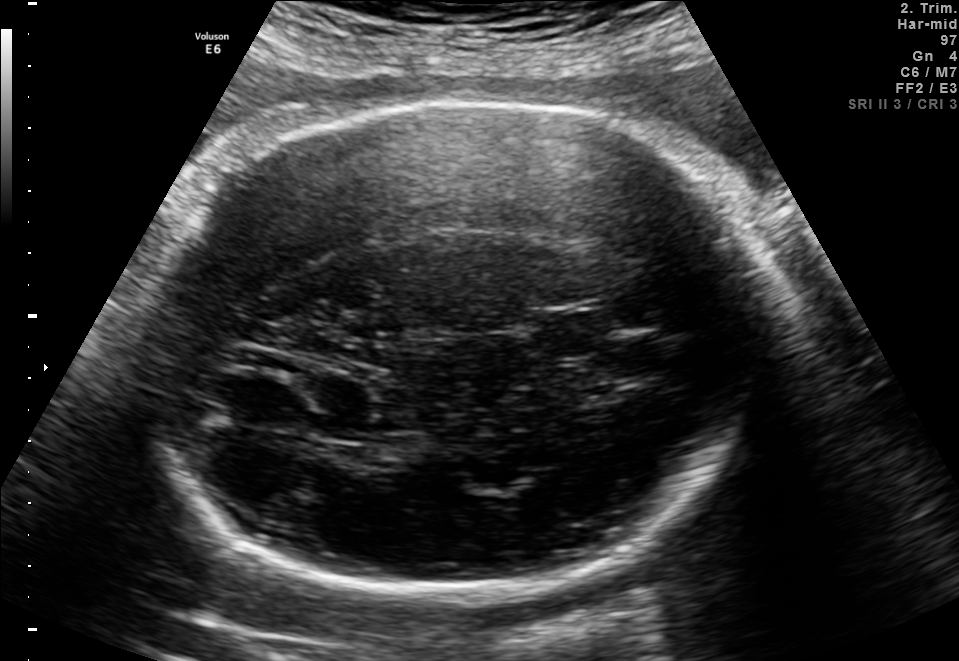
Fetal brain, trans-thalamic plane. Locate the cavum septum pellucidum.

CSP: [533,309,610,359]